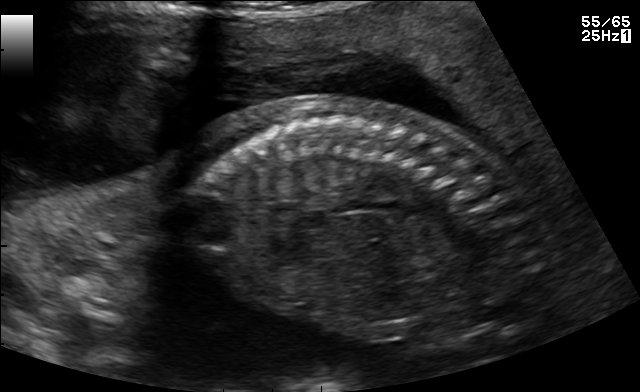
Which standard ultrasound plane is shown: fetal abdomen, fetal brain, fetal femur, fetal thorax, maternal cervix, or other? If it's fetal brain and one of the three standard brain planes (trans-thalamic, trans-cerebellum, trans-ventricular), name which.

Other